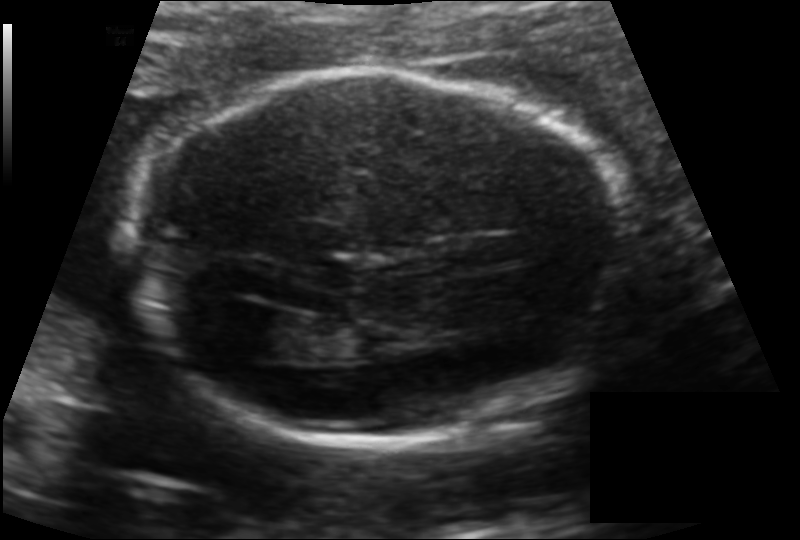
Measure the fetal head circumference shown in this ultrasound image. Image width: 107.1 mm.

Head circumference: 189.3 mm.